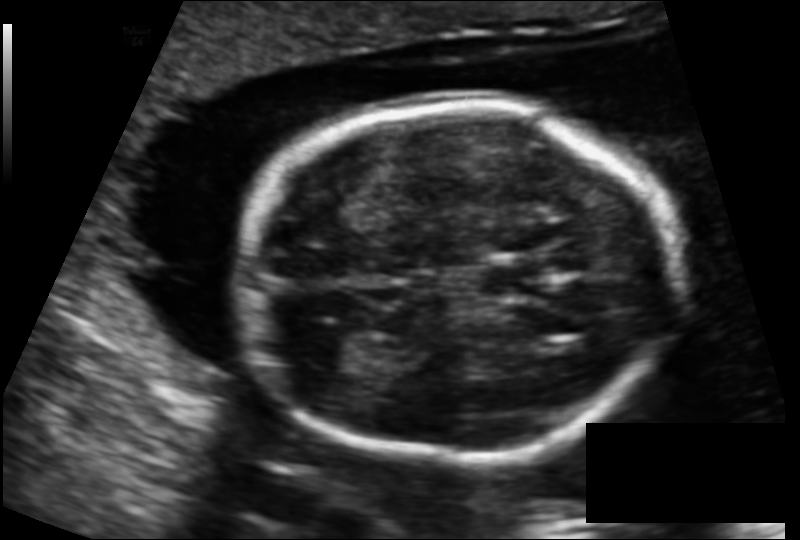
Estimate the fetal head circumference from this 2D ultrasound. Image width: 104.4 mm.

Head circumference: 166.7 mm.